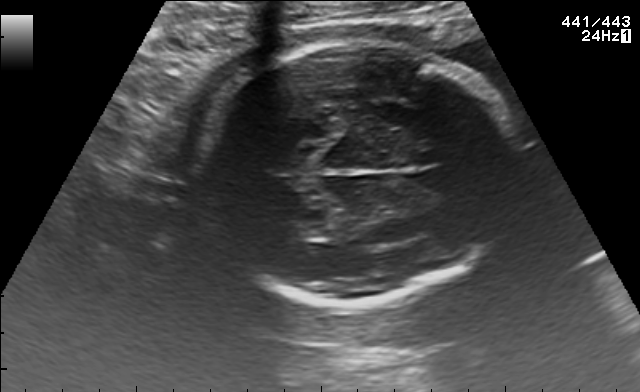
Fetal brain, trans-thalamic plane. Locate the fetal head.

Head: [195,42,513,305]